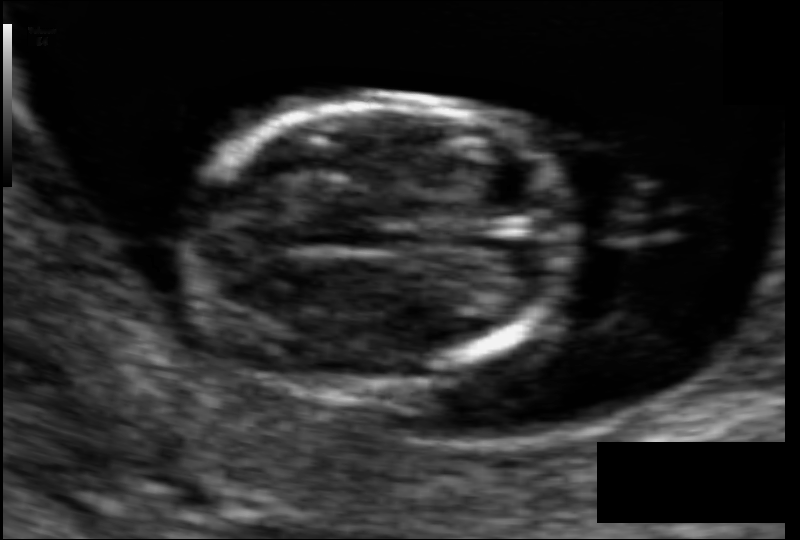
In this fetal head ultrasound, give the bounding box of the fetal head. Image width: 52.8 mm.

[188,100,574,383]